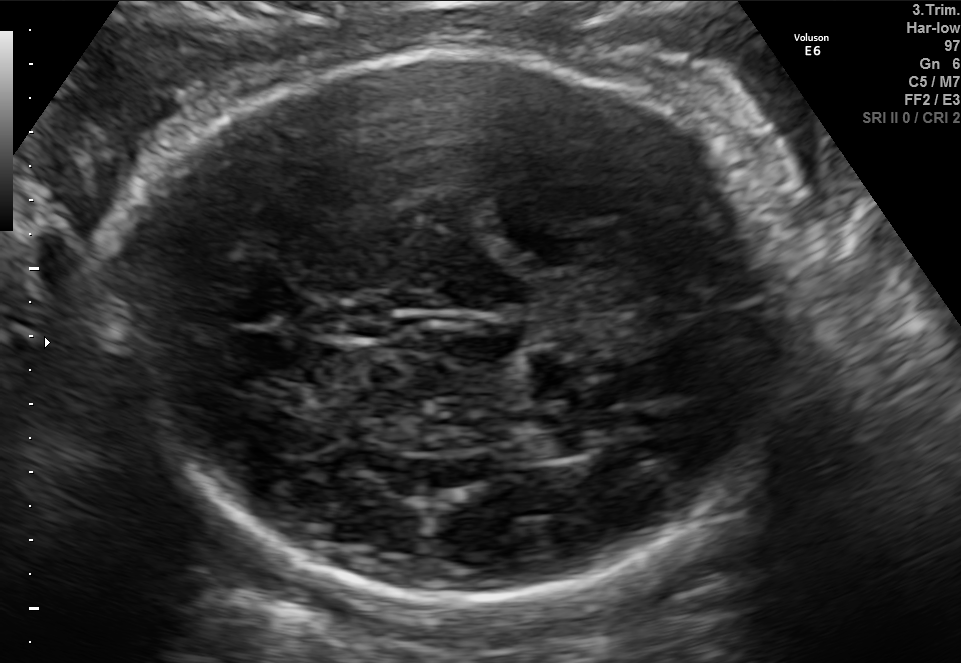
In this fetal brain, trans-thalamic plane, give bounding boxes for the head outline, cavum septum pellucidum (CSP), and lateral ventricle (LV), where visible.

Head: [120,57,799,606]
CSP: [337,304,397,336]
Lateral ventricle: [536,426,594,461]